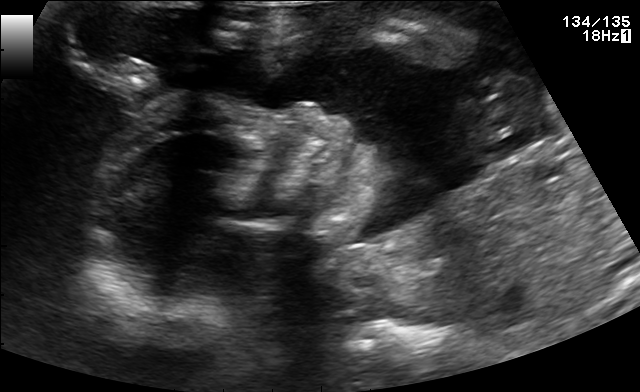
This is a 2D ultrasound frame. Does it show fetal abdomen, fetal brain, fetal femur, fetal thorax, maternal cervix, or other? If it's fetal brain and one of the three standard brain planes (trans-thalamic, trans-cerebellum, trans-ventricular), name which.

Other